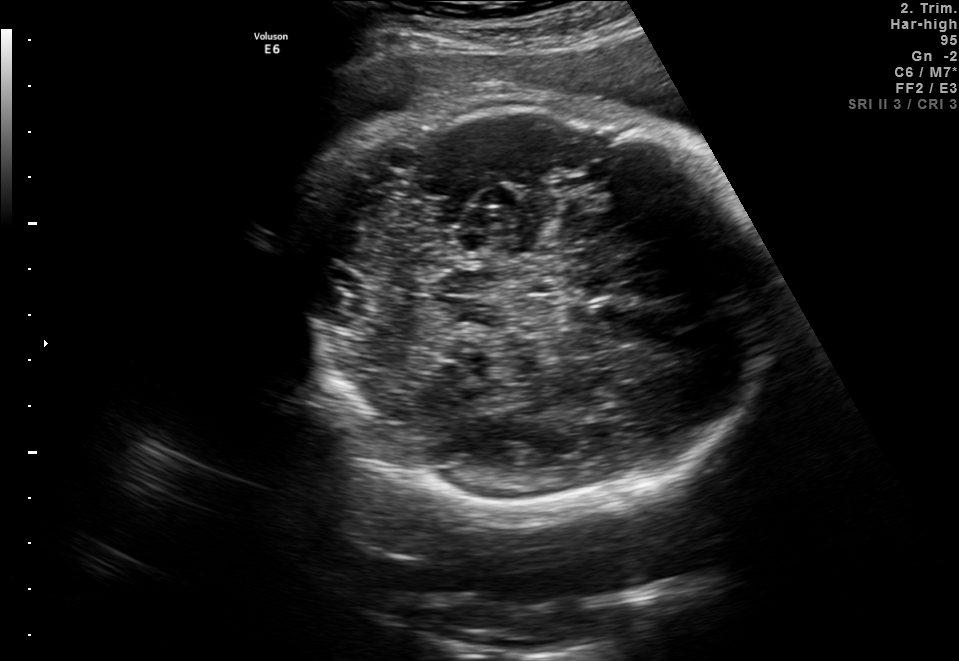
In this fetal brain, trans-thalamic plane, give bounding boxes for the head outline, cavum septum pellucidum (CSP), and lateral ventricle (LV), where visible.

Head: [300,100,771,517]